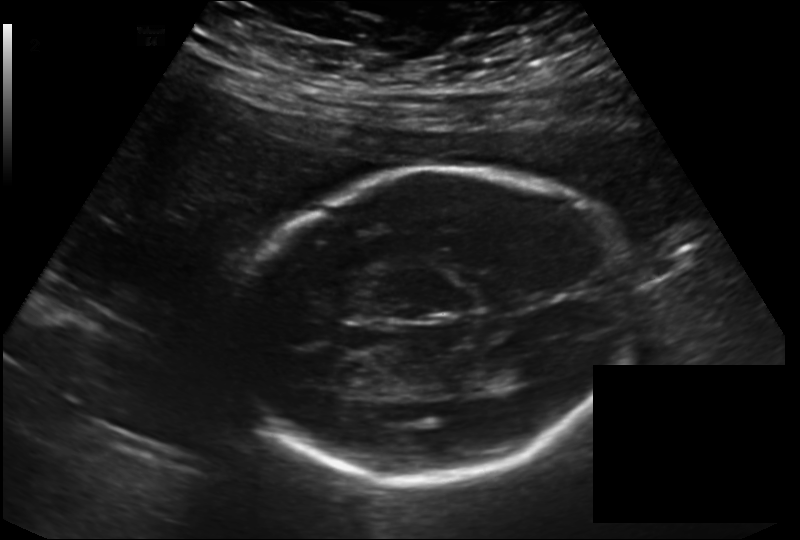
In this fetal head ultrasound, give bounding boxes for the head outline, cavum septum pellucidum (CSP), and lateral ventricle (LV), where visible. Image width: 158.6 mm.

Head: [239,167,633,483]